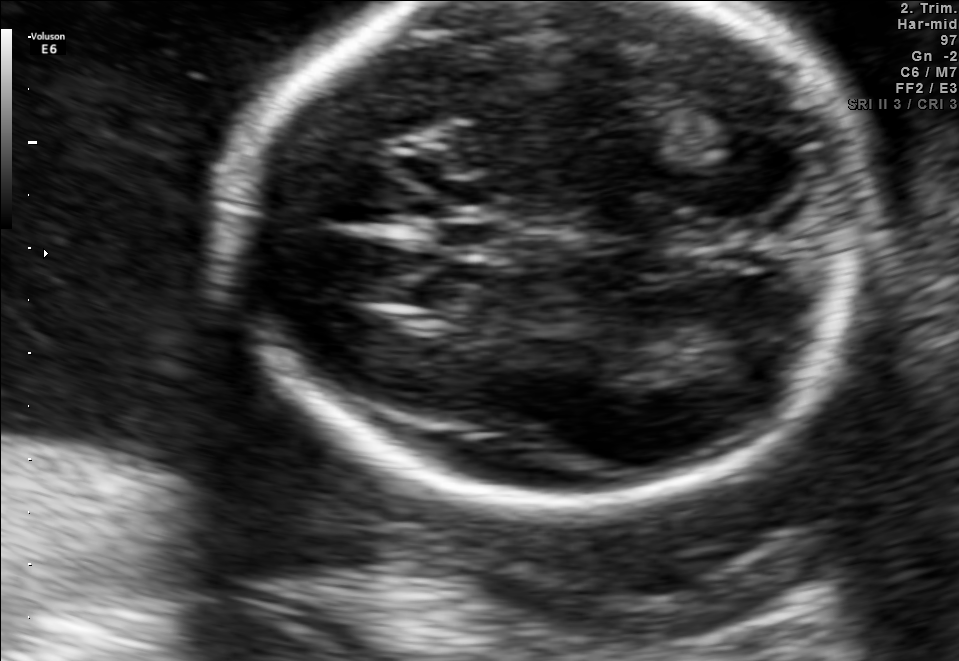
This is a 2D ultrasound frame. Does it show fetal abdomen, fetal brain, fetal femur, fetal thorax, maternal cervix, or other? If it's fetal brain and one of the three standard brain planes (trans-thalamic, trans-cerebellum, trans-ventricular), name which.

Fetal brain (trans-thalamic plane)